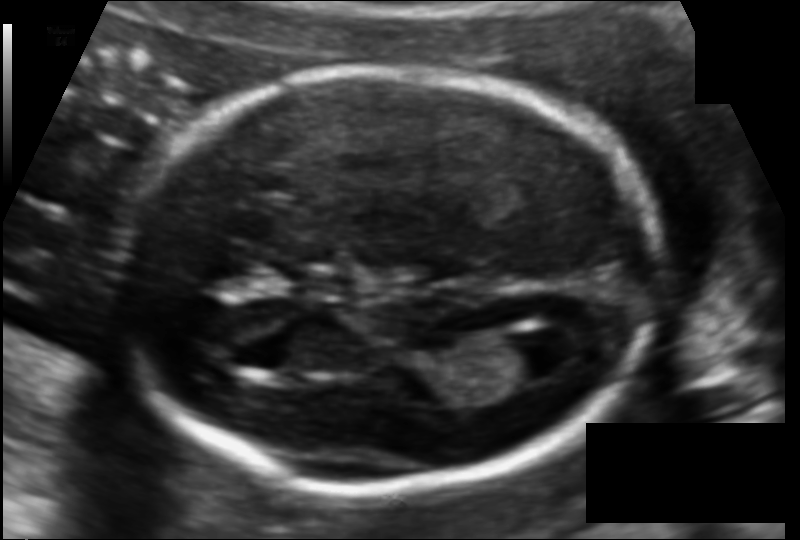
Fetal head ultrasound. Image width: 85.9 mm. Locate the fetal head and, if visible, the cavum septum pellucidum (CSP) and lateral ventricle (LV). Give bounding boxes as [x1,y1,x2,y2].

Head: [113,70,660,488]
Lateral ventricle: [485,322,573,392]